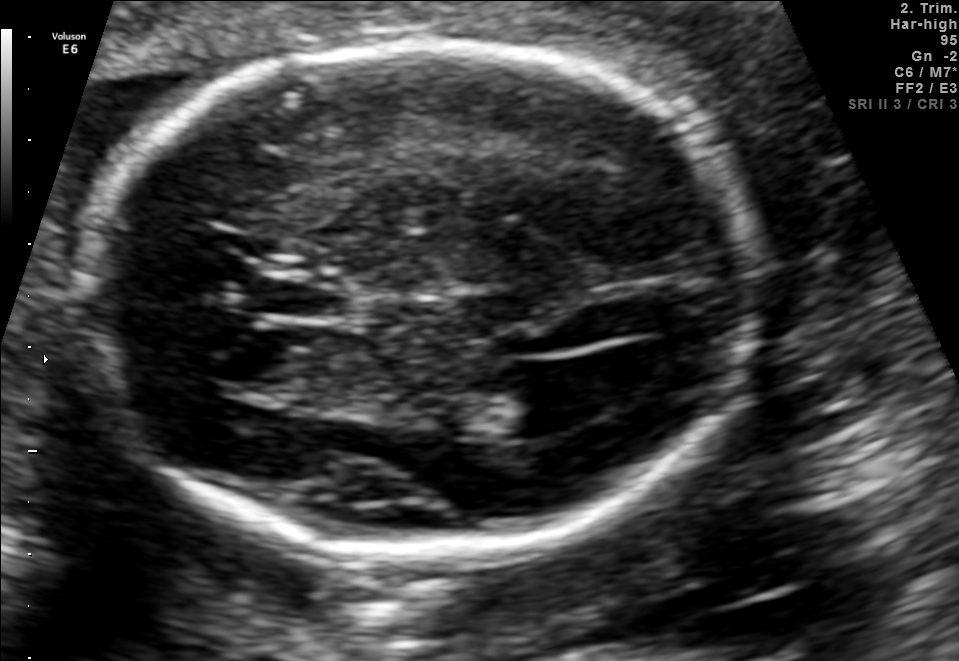
In this fetal brain, trans-ventricular plane, give bounding boxes for the head outline, cavum septum pellucidum (CSP), and lateral ventricle (LV), where visible.

Head: [67,32,772,571]
CSP: [248,265,356,326]
Lateral ventricle: [497,351,618,441]